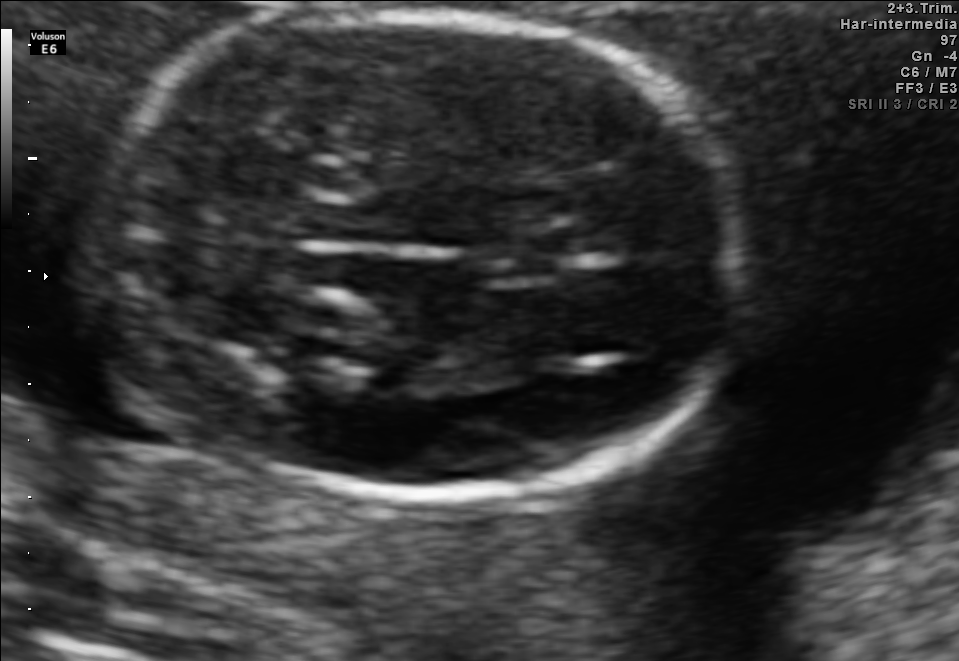
Fetal brain, trans-thalamic plane. Locate the fetal head.

Head: [99,13,748,496]